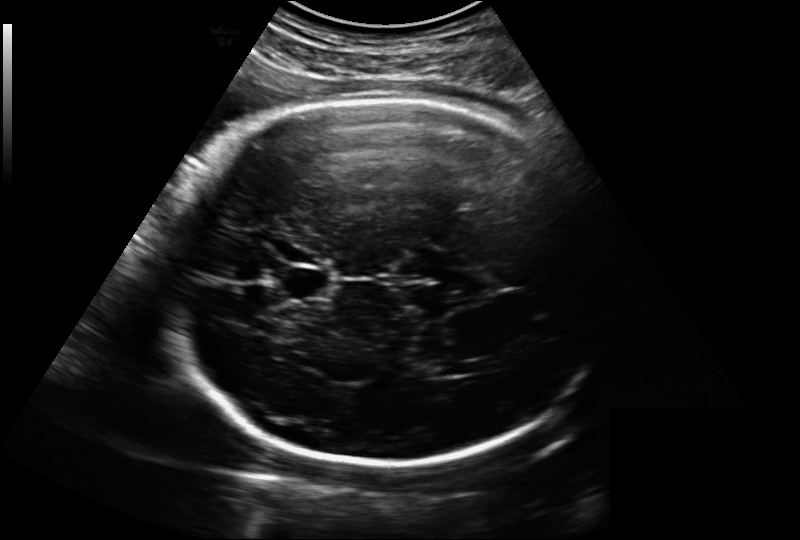
Fetal head ultrasound. Image width: 176.5 mm. Locate the cavum septum pellucidum.

CSP: [277,263,335,303]